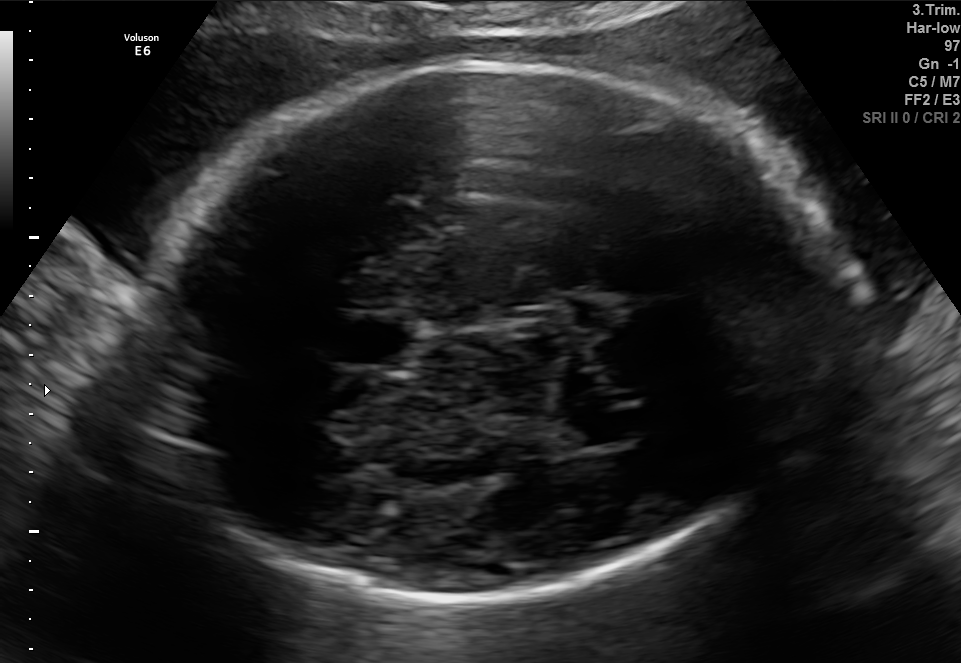
In this fetal brain, trans-thalamic plane, give the bounding box of the lateral ventricle.

[562,406,644,449]